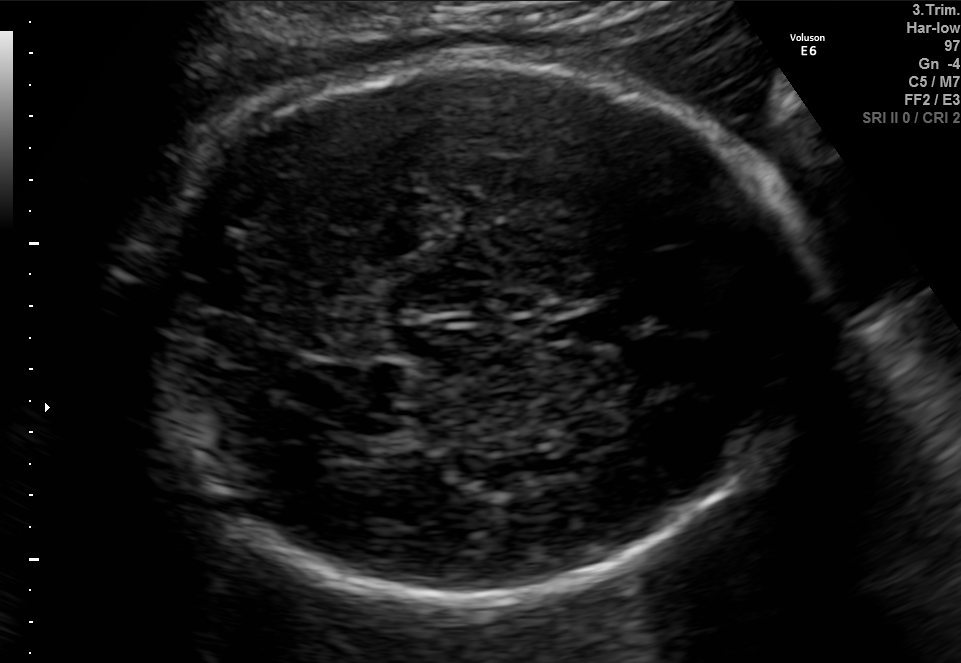
In this fetal brain, trans-thalamic plane, give the bounding box of the cavum septum pellucidum.

[555,309,627,347]